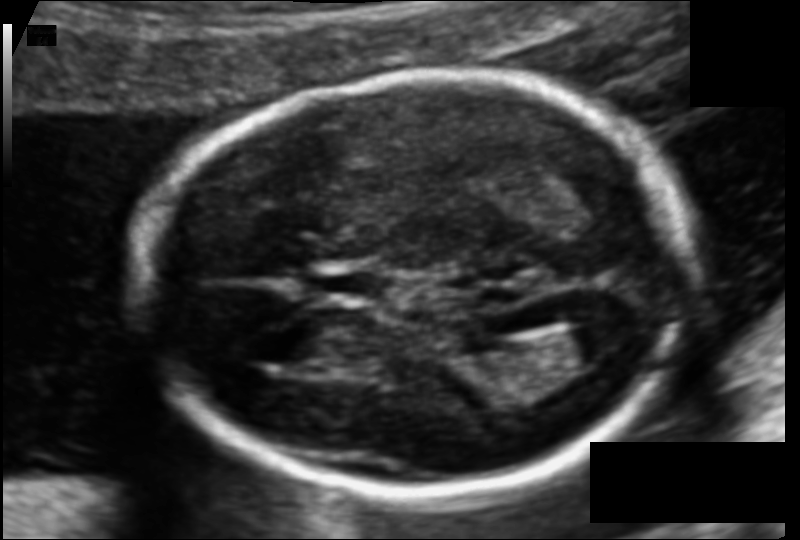
In this fetal head ultrasound, give bounding boxes for the head outline, cavum septum pellucidum (CSP), and lateral ventricle (LV), where visible. Image width: 83.7 mm.

Head: [140,78,685,489]
CSP: [315,270,382,297]
Lateral ventricle: [554,308,638,375]